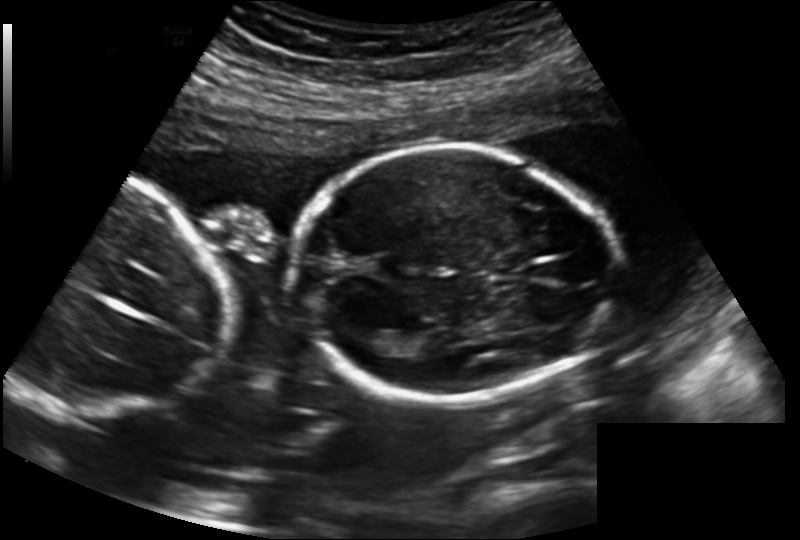
From this fetal ultrasound, estimate the head circumference (image width 146.1 mm).

Head circumference: 173.1 mm.